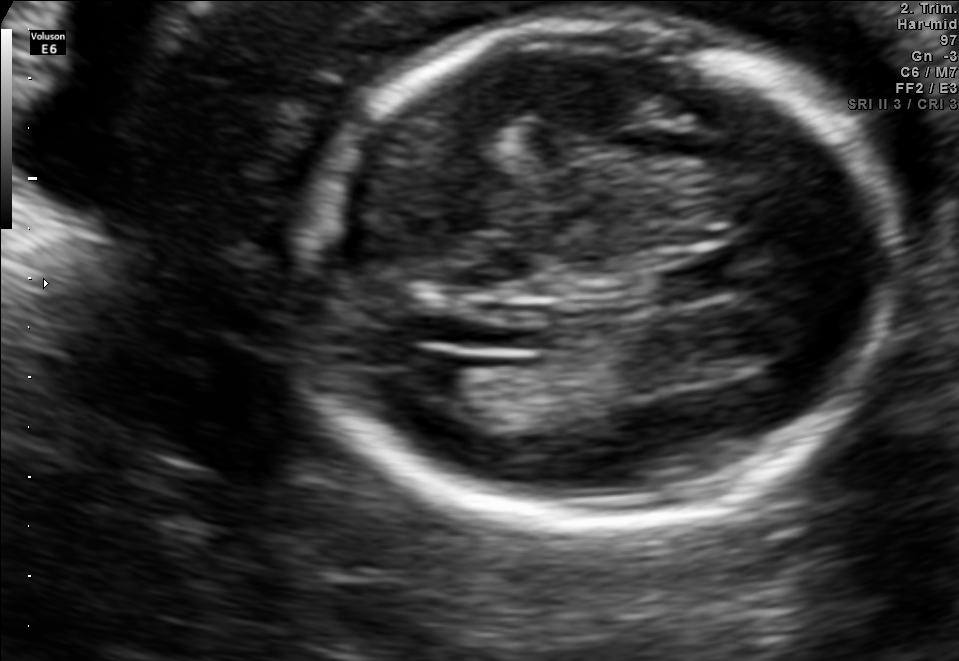
In this fetal brain, trans-ventricular plane, give bounding boxes for the head outline, cavum septum pellucidum (CSP), and lateral ventricle (LV), where visible.

Head: [285,10,914,539]
CSP: [657,253,750,308]
Lateral ventricle: [398,343,473,403]